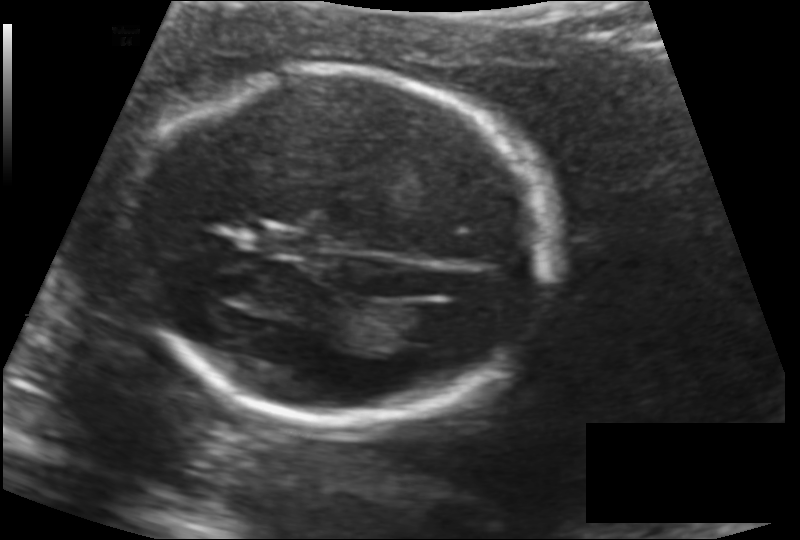
Measure the fetal head circumference shown in this ultrasound image. Image width: 105.6 mm.

Head circumference: 164.4 mm.